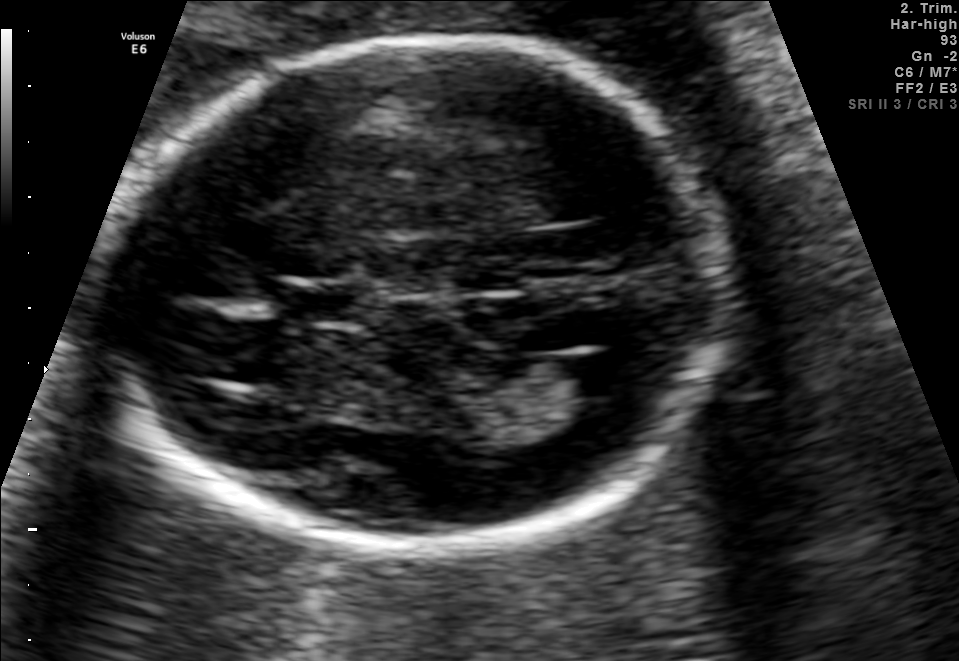
In this fetal brain, trans-ventricular plane, give the bounding box of the cavum septum pellucidum.

[289,286,370,322]